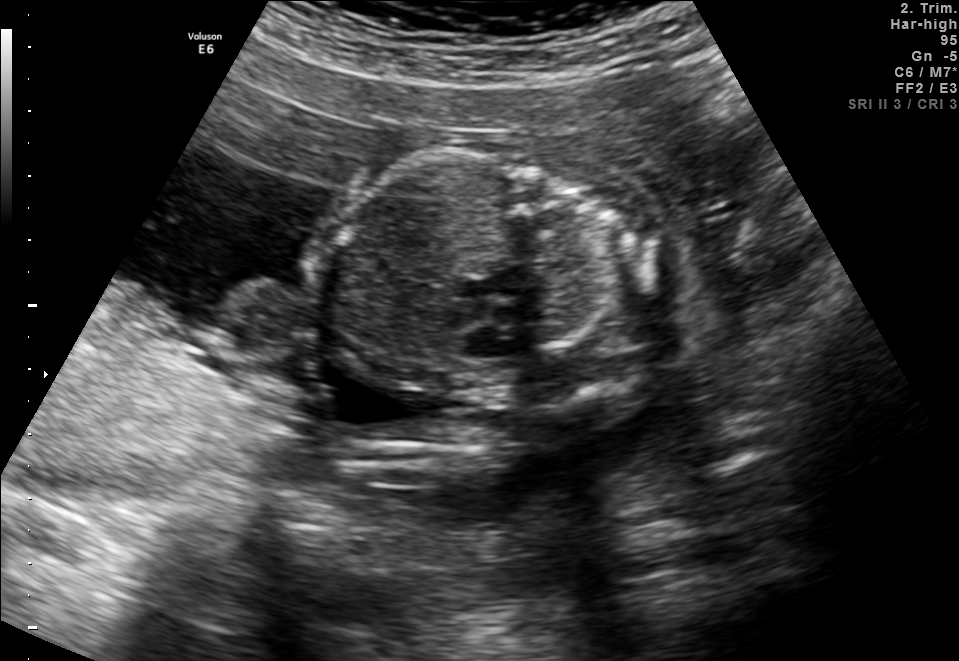
Identify the standard plane in this ultrasound image: fetal abdomen, fetal brain, fetal femur, fetal thorax, maternal cervix, or other. If it's fetal brain and one of the three standard brain planes (trans-thalamic, trans-cerebellum, trans-ventricular), name which.

Other